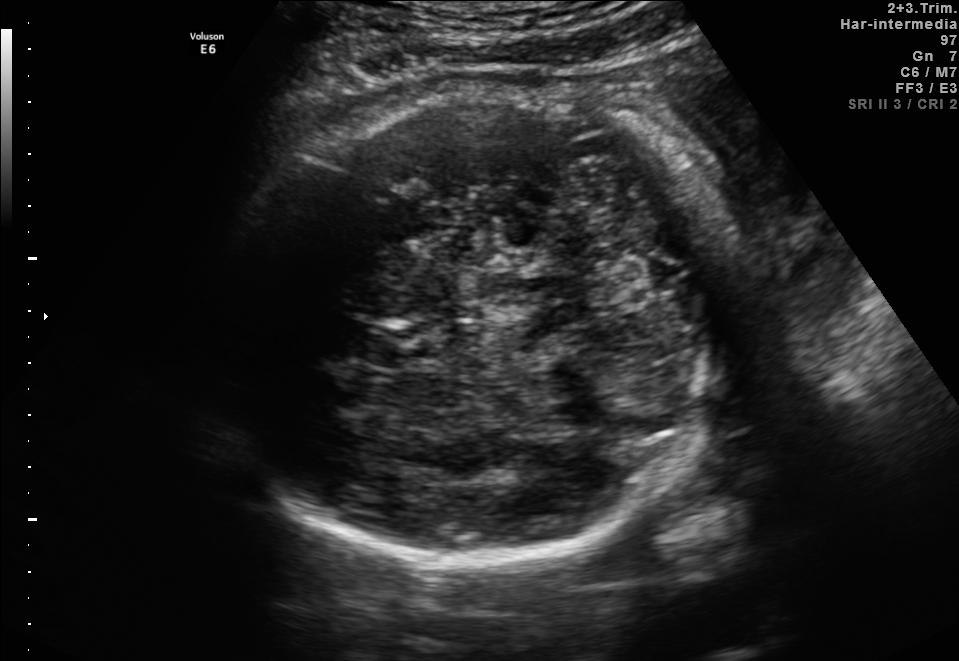
In this fetal brain, trans-thalamic plane, give bounding boxes for the head outline, cavum septum pellucidum (CSP), and lateral ventricle (LV), where visible.

Head: [207,90,730,563]